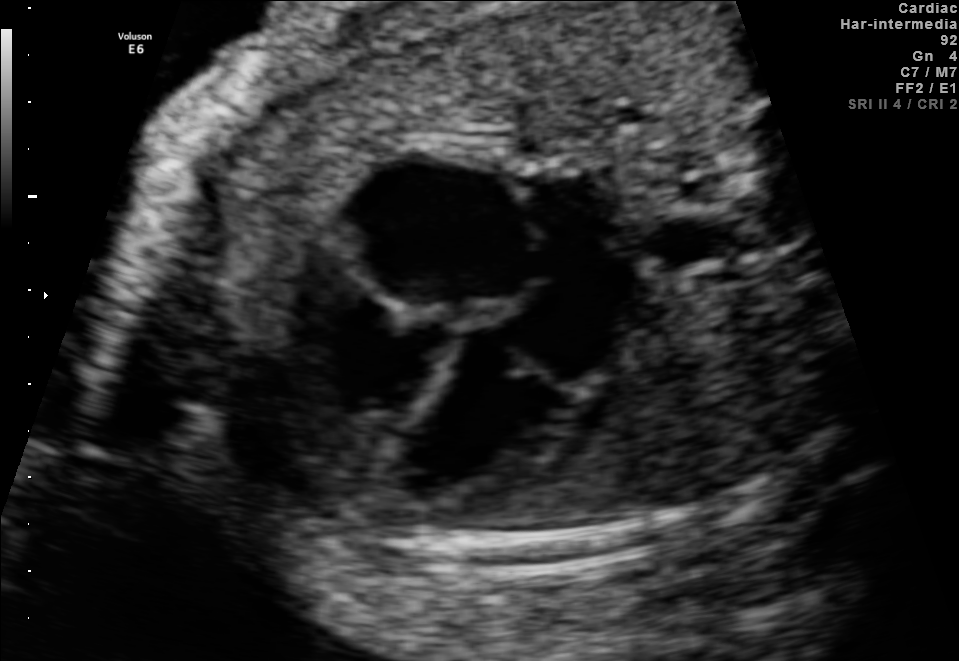
This is a 2D ultrasound frame. Does it show fetal abdomen, fetal brain, fetal femur, fetal thorax, maternal cervix, or other? If it's fetal brain and one of the three standard brain planes (trans-thalamic, trans-cerebellum, trans-ventricular), name which.

Fetal thorax